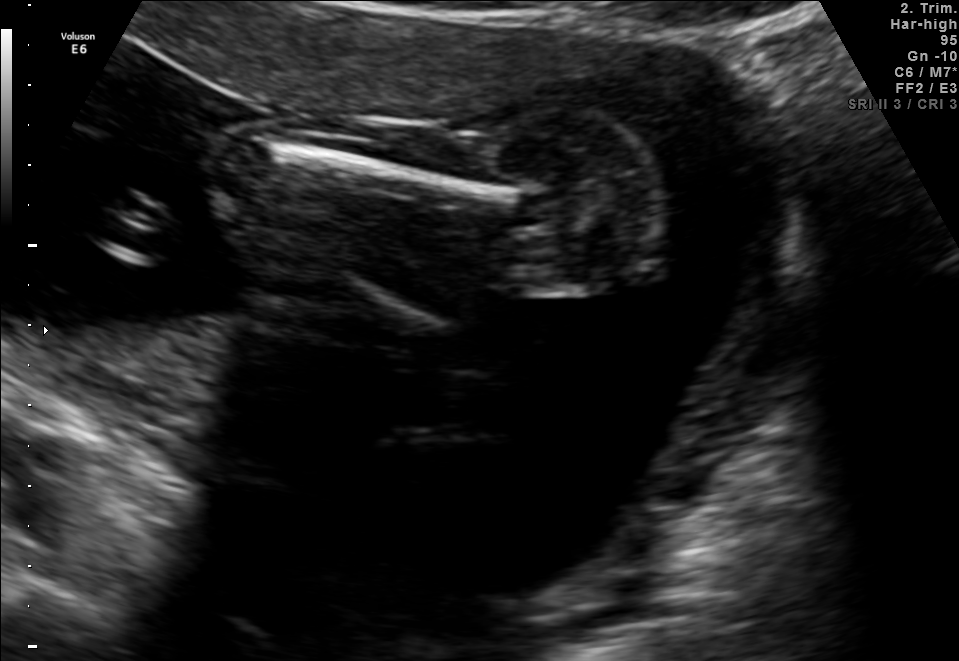
Classify this ultrasound image as one of these — fetal abdomen, fetal brain, fetal femur, fetal thorax, maternal cervix, or other. If it's fetal brain and one of the three standard brain planes (trans-thalamic, trans-cerebellum, trans-ventricular), name which.

Fetal femur